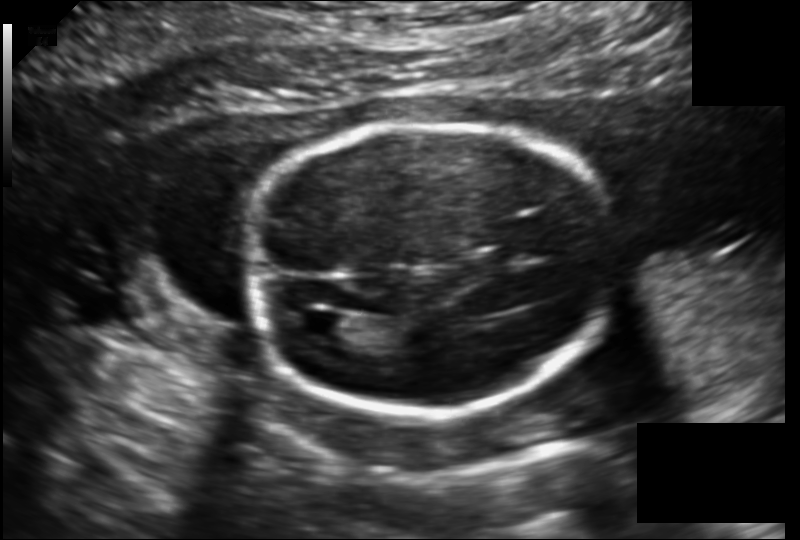
Estimate the fetal head circumference from this 2D ultrasound. Image width: 119.0 mm.

Head circumference: 159.9 mm.